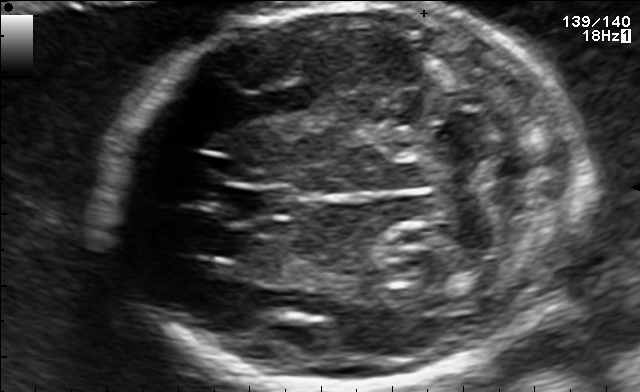
Fetal brain, trans-cerebellum plane. Where is the cavum septum pellucidum?

CSP bounding box: [230,185,294,219]